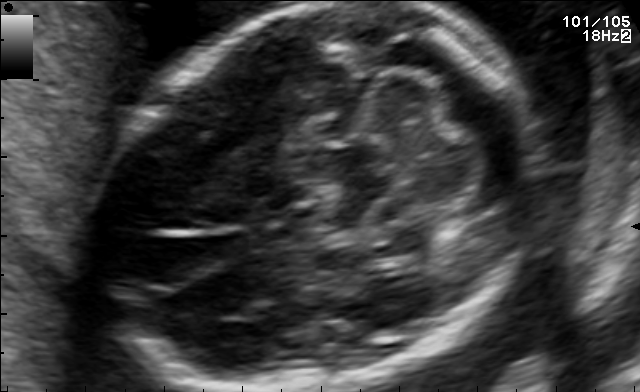
In this fetal brain, trans-cerebellum plane, give bounding boxes for the head outline, cavum septum pellucidum (CSP), and lateral ventricle (LV), where visible.

Head: [119,4,521,391]